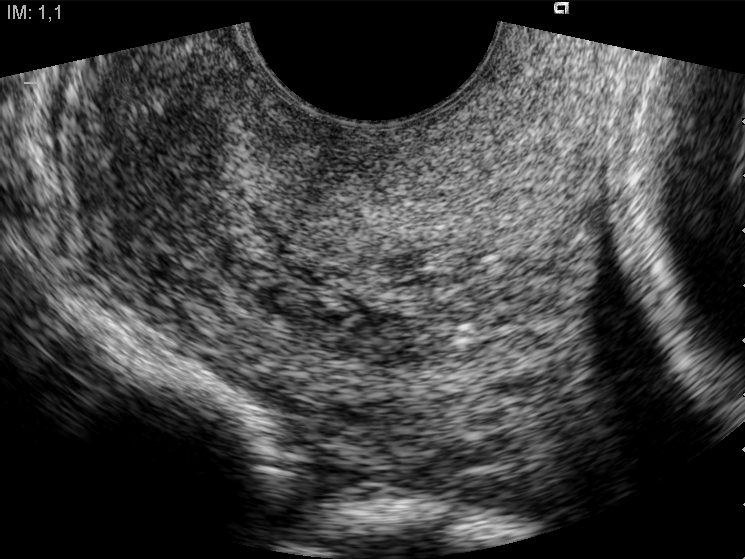
Identify the standard plane in this ultrasound image: fetal abdomen, fetal brain, fetal femur, fetal thorax, maternal cervix, or other. If it's fetal brain and one of the three standard brain planes (trans-thalamic, trans-cerebellum, trans-ventricular), name which.

Maternal cervix